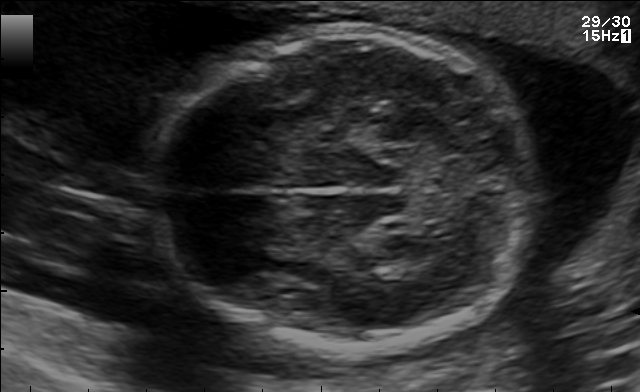
Fetal brain, trans-thalamic plane. Locate the fetal head and, if visible, the cavum septum pellucidum (CSP) and lateral ventricle (LV). Give bounding boxes as [x1,y1,x2,y2].

Head: [151,31,538,350]